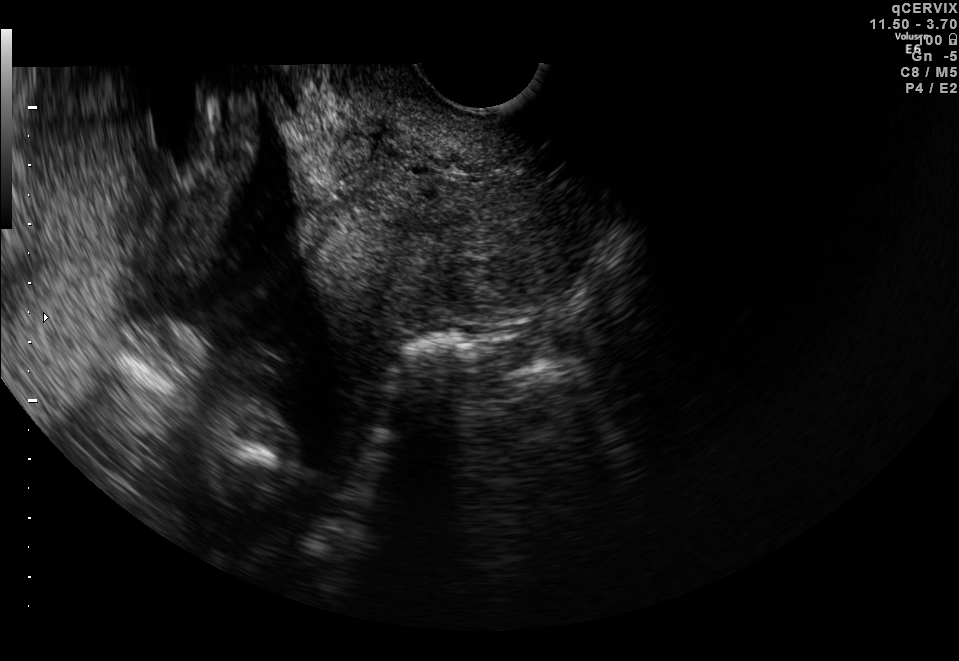
This is a 2D ultrasound frame. Does it show fetal abdomen, fetal brain, fetal femur, fetal thorax, maternal cervix, or other? If it's fetal brain and one of the three standard brain planes (trans-thalamic, trans-cerebellum, trans-ventricular), name which.

Maternal cervix